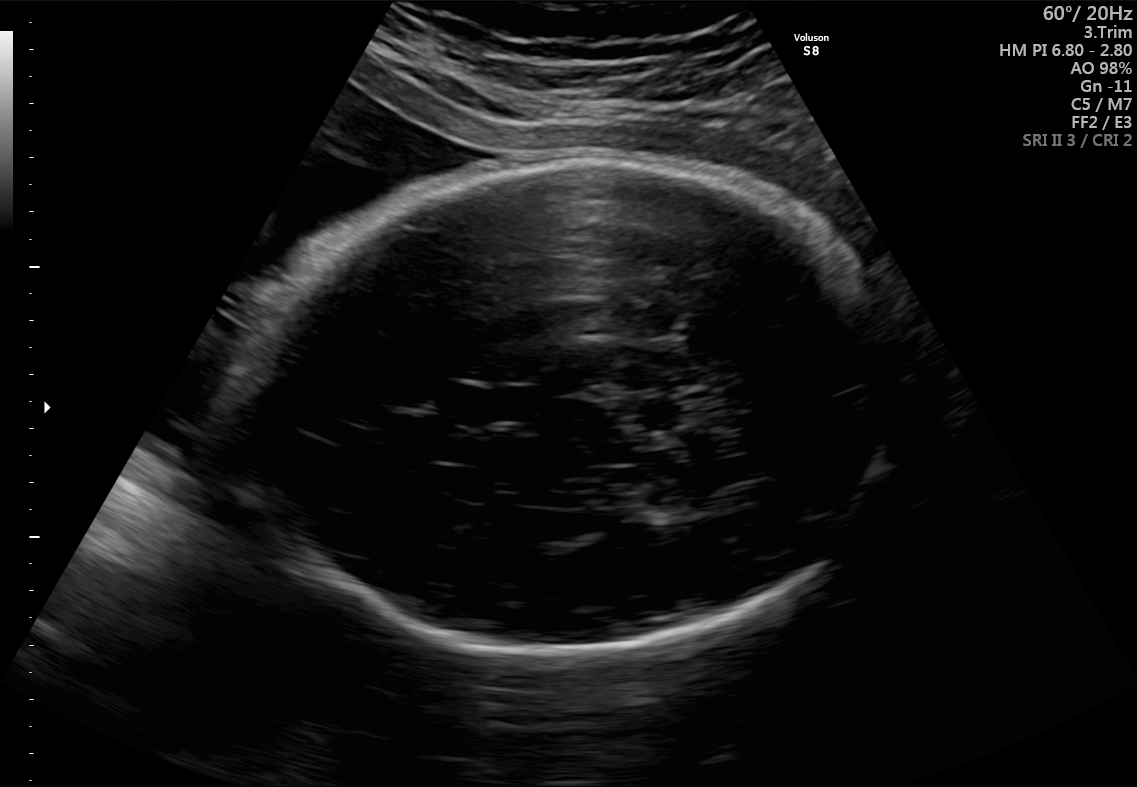
Fetal brain, trans-thalamic plane. Locate the fetal head.

Head: [225,154,909,662]